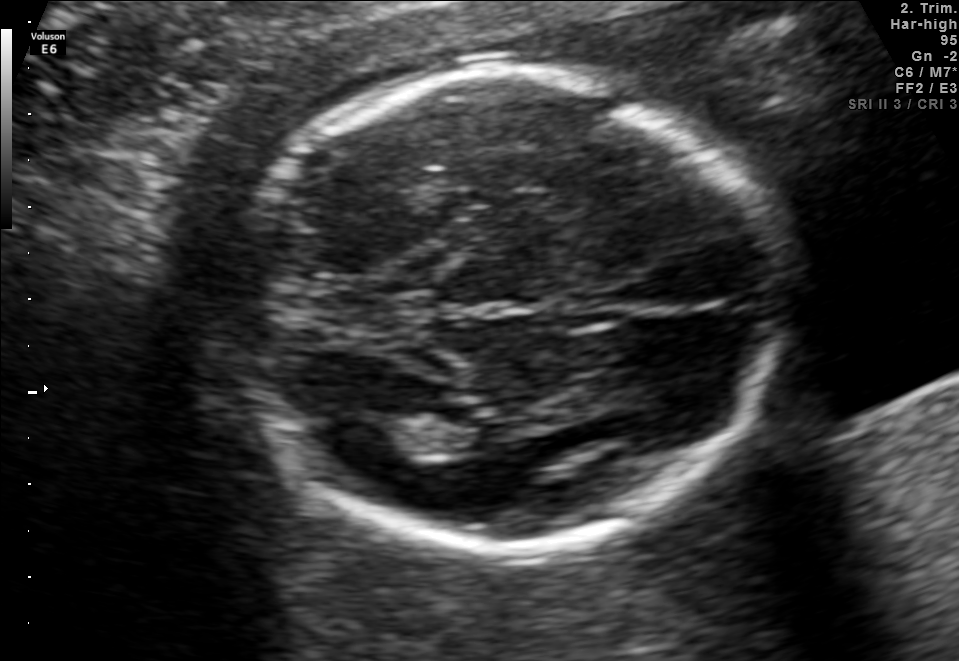
Classify this ultrasound image as one of these — fetal abdomen, fetal brain, fetal femur, fetal thorax, maternal cervix, or other. If it's fetal brain and one of the three standard brain planes (trans-thalamic, trans-cerebellum, trans-ventricular), name which.

Fetal brain (trans-thalamic plane)